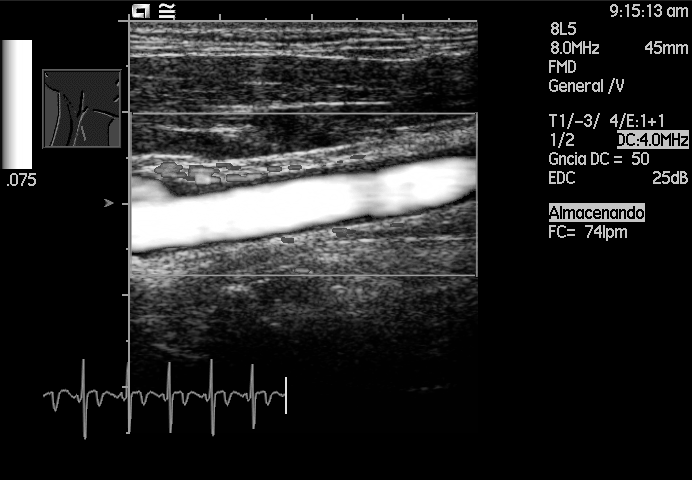
Which standard ultrasound plane is shown: fetal abdomen, fetal brain, fetal femur, fetal thorax, maternal cervix, or other? If it's fetal brain and one of the three standard brain planes (trans-thalamic, trans-cerebellum, trans-ventricular), name which.

Other